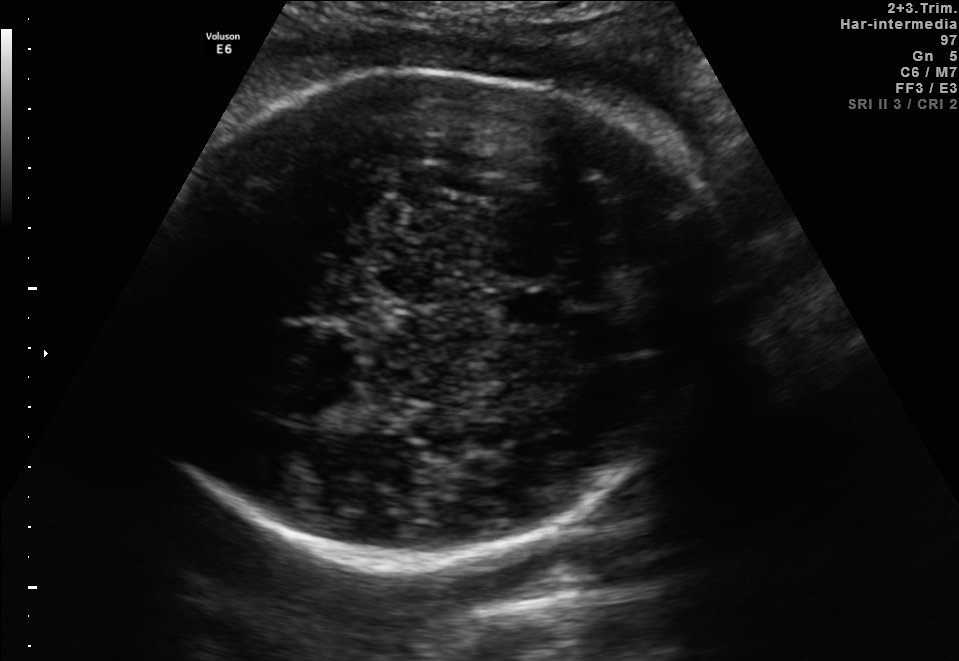
Fetal brain, trans-thalamic plane. Locate the fetal head and, if visible, the cavum septum pellucidum (CSP) and lateral ventricle (LV). Give bounding boxes as [x1,y1,x2,y2].

Head: [139,75,726,572]
CSP: [497,286,564,330]
Lateral ventricle: [257,364,352,434]